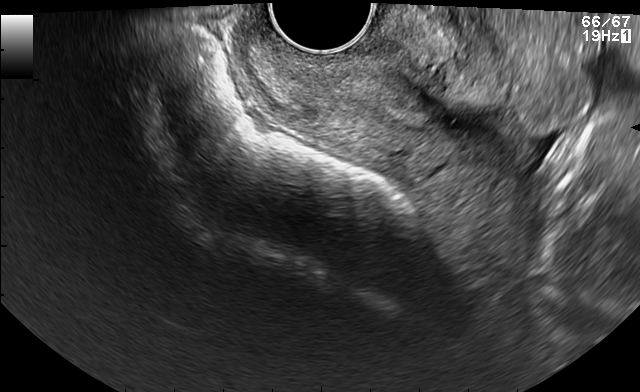
Classify this ultrasound image as one of these — fetal abdomen, fetal brain, fetal femur, fetal thorax, maternal cervix, or other. If it's fetal brain and one of the three standard brain planes (trans-thalamic, trans-cerebellum, trans-ventricular), name which.

Maternal cervix